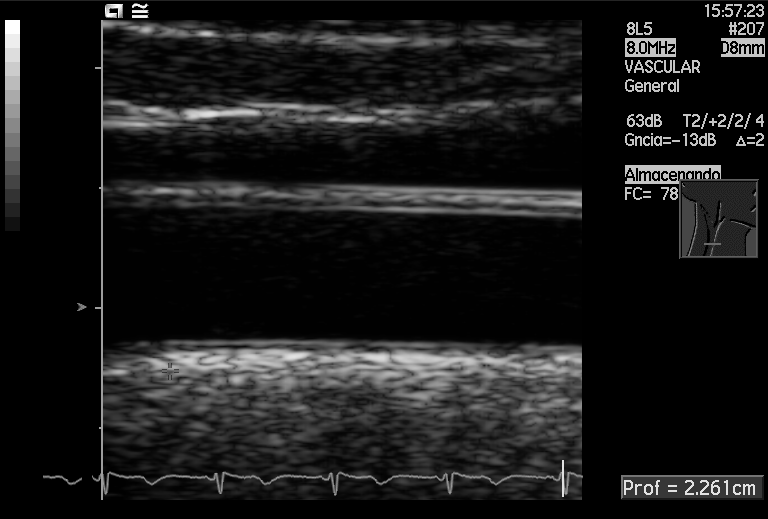
This is a 2D ultrasound frame. Does it show fetal abdomen, fetal brain, fetal femur, fetal thorax, maternal cervix, or other? If it's fetal brain and one of the three standard brain planes (trans-thalamic, trans-cerebellum, trans-ventricular), name which.

Other